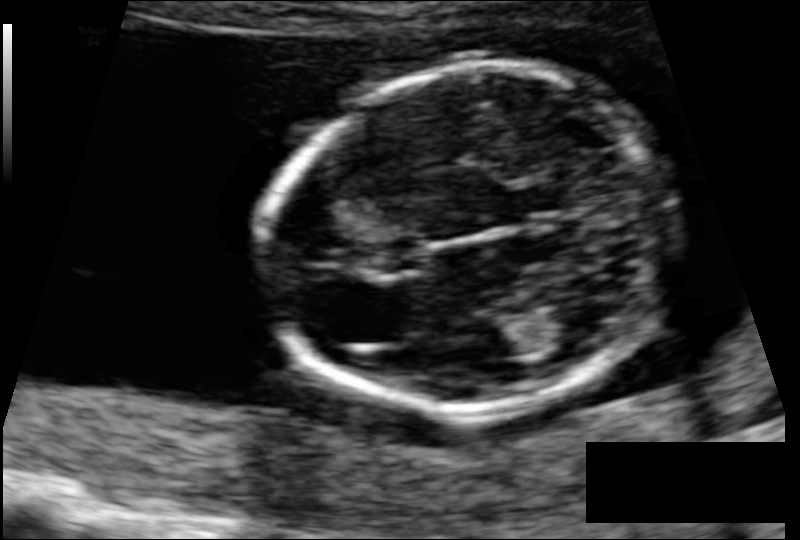
Estimate the fetal head circumference from this 2D ultrasound. Image width: 70.5 mm.

Head circumference: 106.5 mm.